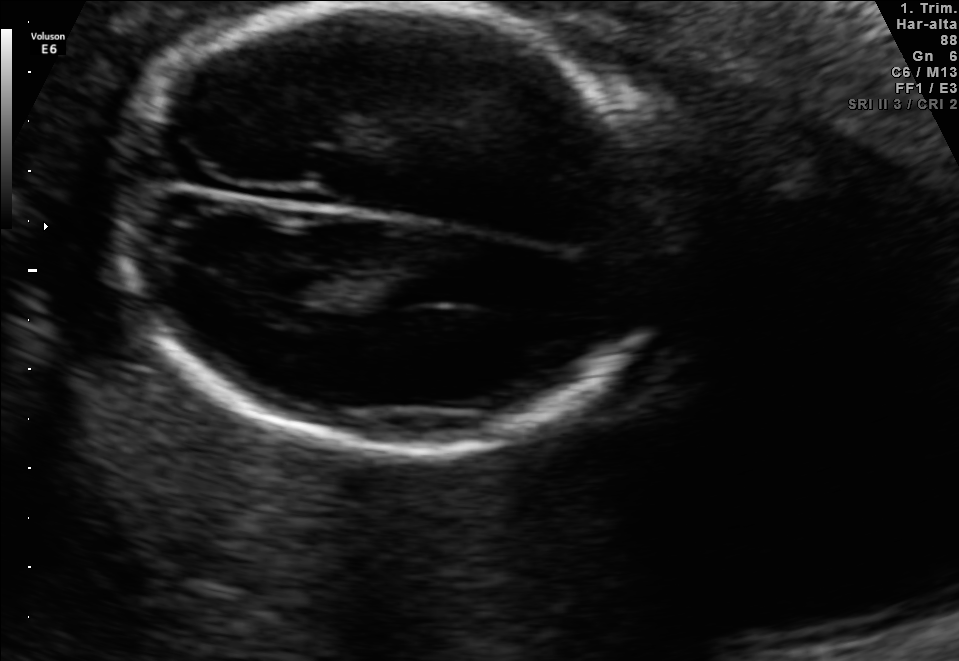
Classify this ultrasound image as one of these — fetal abdomen, fetal brain, fetal femur, fetal thorax, maternal cervix, or other. If it's fetal brain and one of the three standard brain planes (trans-thalamic, trans-cerebellum, trans-ventricular), name which.

Fetal brain (trans-thalamic plane)